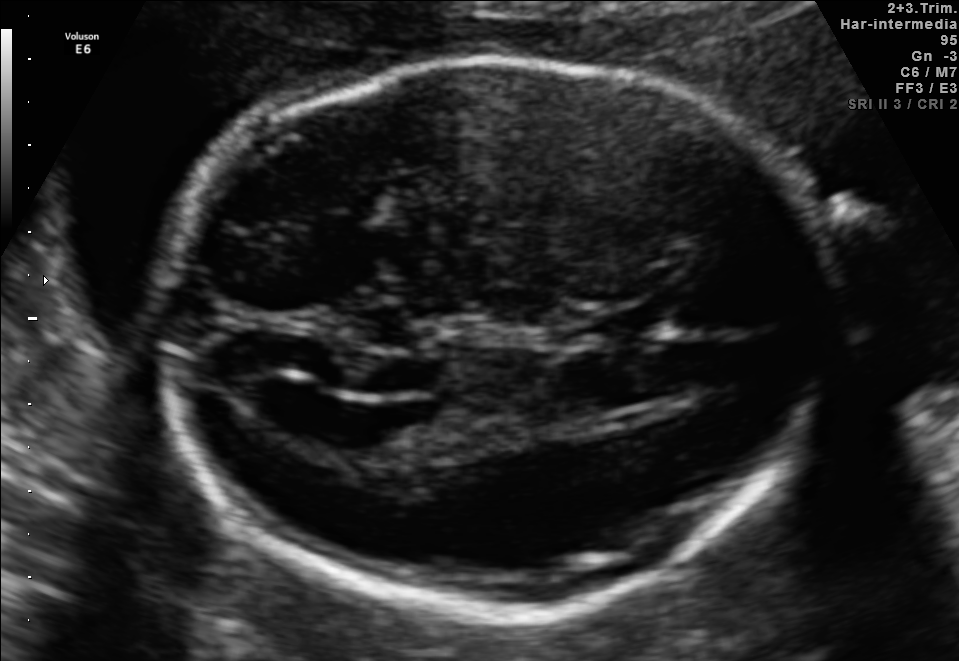
Fetal brain, trans-ventricular plane. Locate the fetal head and, if visible, the cavum septum pellucidum (CSP) and lateral ventricle (LV). Give bounding boxes as [x1,y1,x2,y2].

Head: [143,47,864,626]